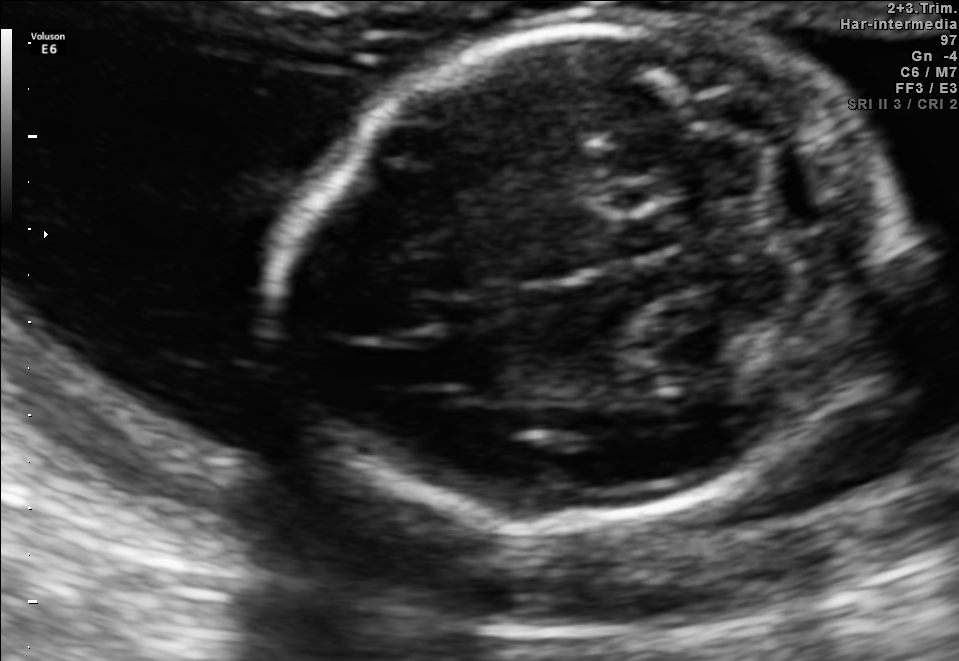
In this fetal brain, trans-cerebellum plane, give bounding boxes for the head outline, cavum septum pellucidum (CSP), and lateral ventricle (LV), where visible.

Head: [281,23,900,530]